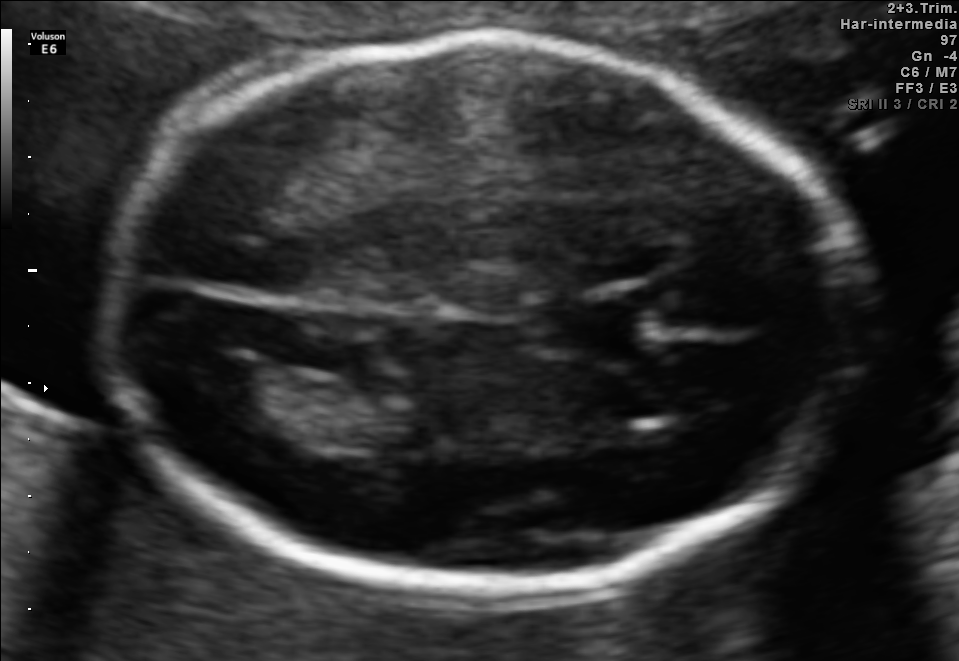
Fetal brain, trans-ventricular plane. Locate the fetal head.

Head: [96,30,869,593]